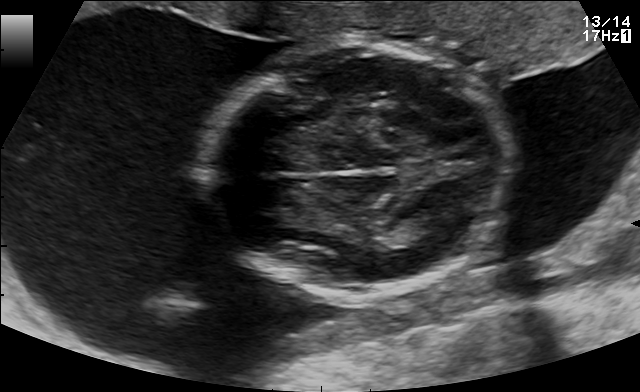
Which standard ultrasound plane is shown: fetal abdomen, fetal brain, fetal femur, fetal thorax, maternal cervix, or other? If it's fetal brain and one of the three standard brain planes (trans-thalamic, trans-cerebellum, trans-ventricular), name which.

Fetal brain (trans-thalamic plane)